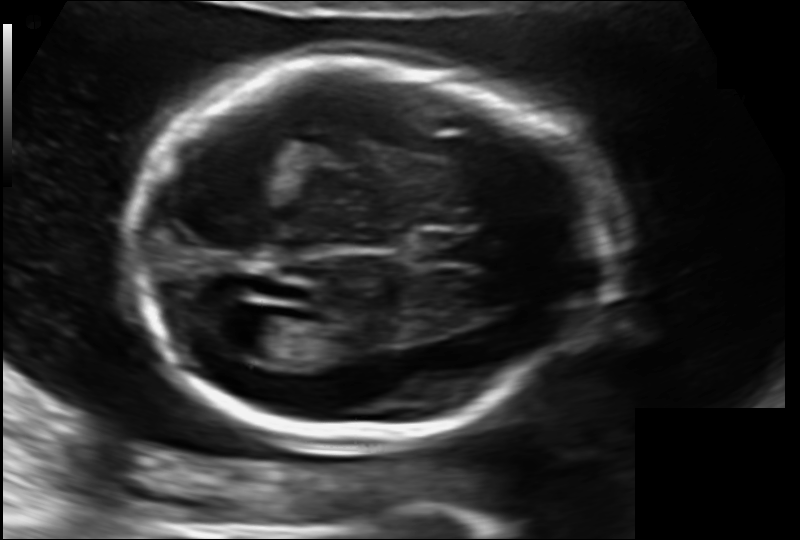
In this fetal head ultrasound, give the bounding box of the lateral ventricle. Image width: 103.9 mm.

[230,310,310,366]